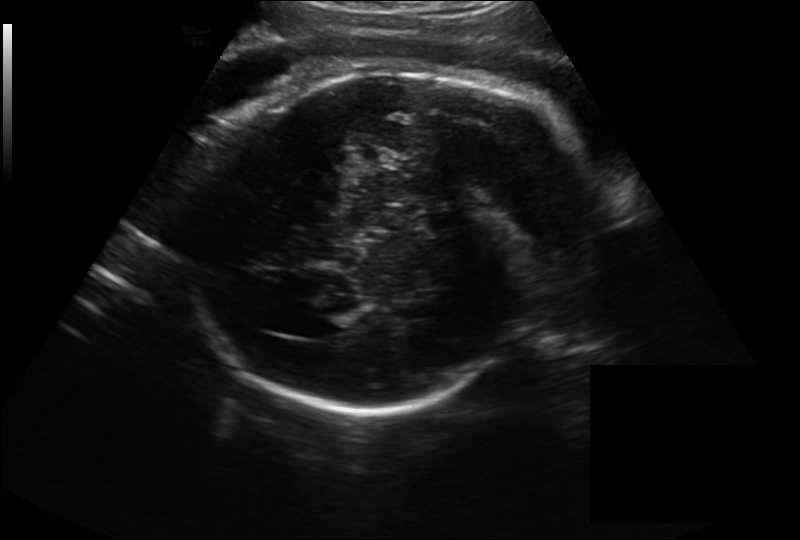
Fetal head ultrasound. Image width: 209.3 mm. Locate the fetal head.

Head: [189,67,585,411]